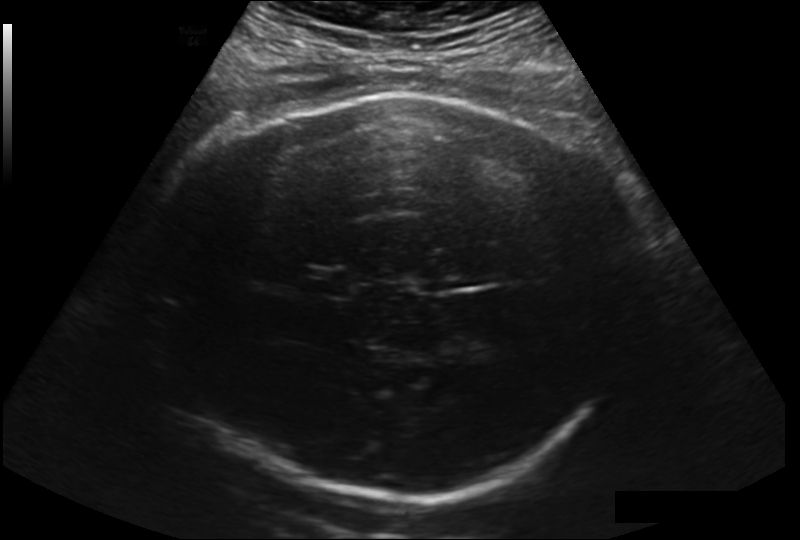
From this fetal ultrasound, estimate the head circumference (image width 179.8 mm).

Head circumference: 327.6 mm.